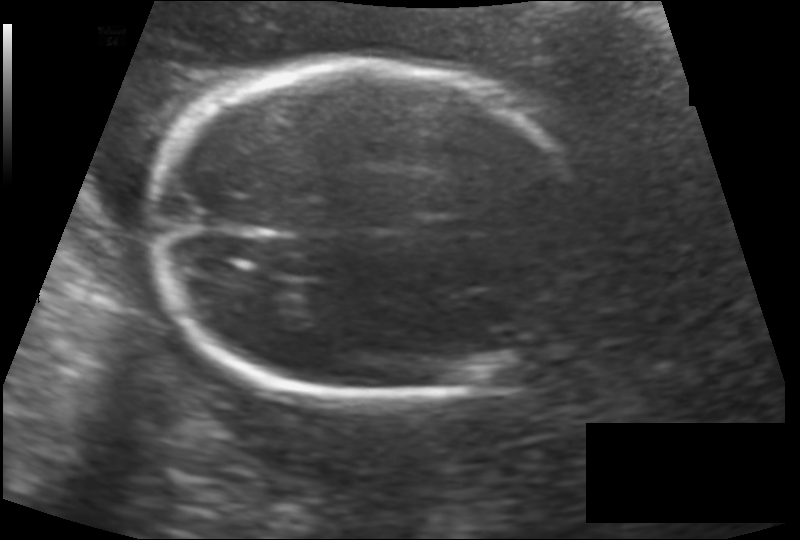
From this fetal ultrasound, estimate the head circumference (image width 117.4 mm).

Head circumference: 182.5 mm.